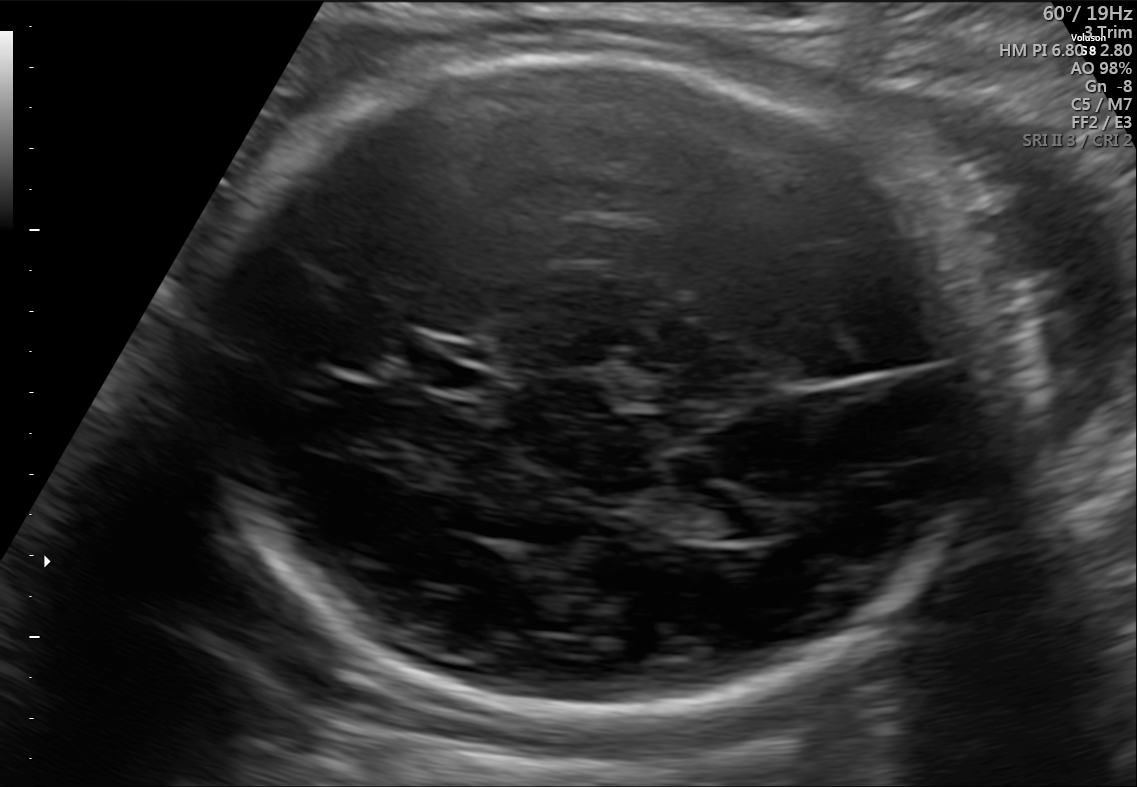
Fetal brain, trans-ventricular plane. Where is the cavum septum pellucidum?

CSP bounding box: [393,328,498,402]